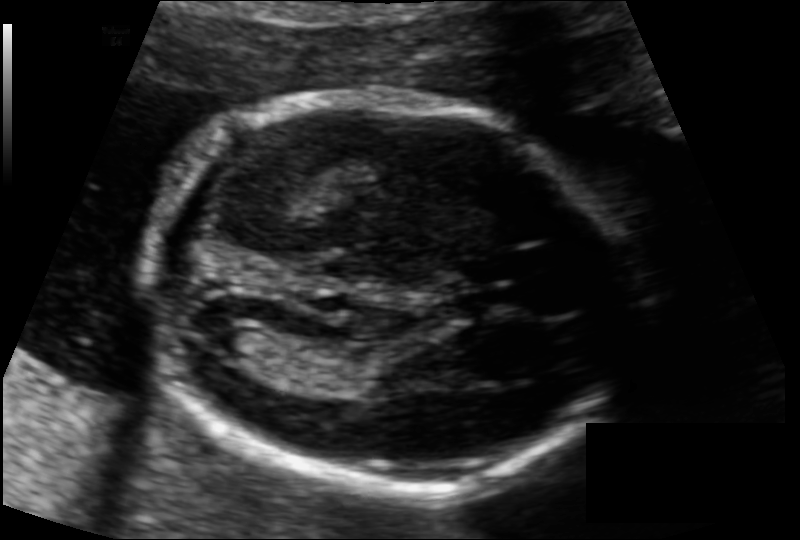
Estimate the fetal head circumference from this 2D ultrasound.

Head circumference: 154.5 mm (image width 86.5 mm).